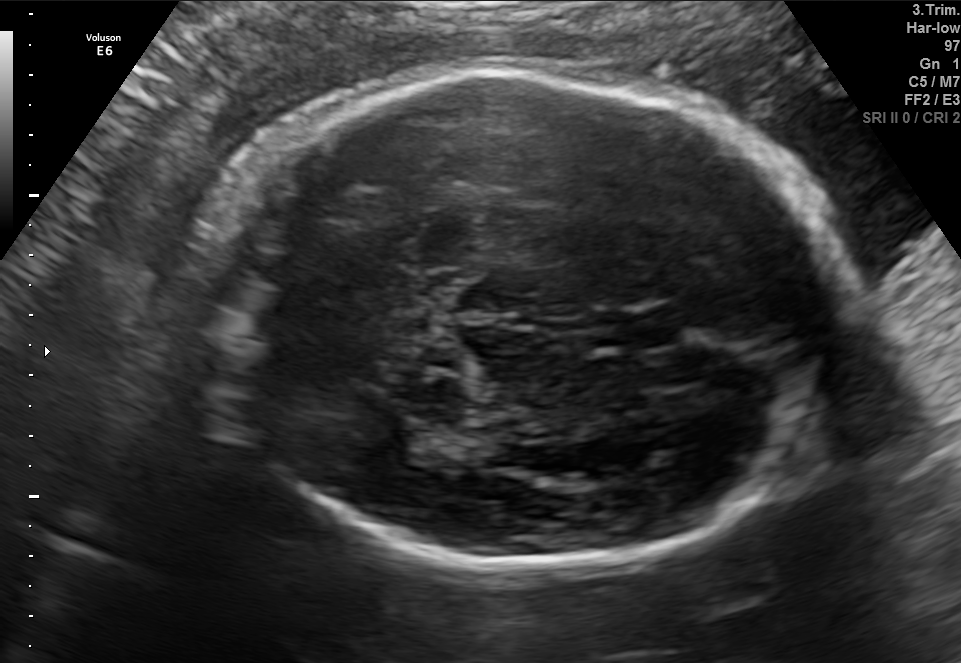
Fetal brain, trans-thalamic plane. Locate the fetal head and, if visible, the cavum septum pellucidum (CSP) and lateral ventricle (LV). Give bounding boxes as [x1,y1,x2,y2].

Head: [196,64,841,565]
CSP: [590,310,676,351]